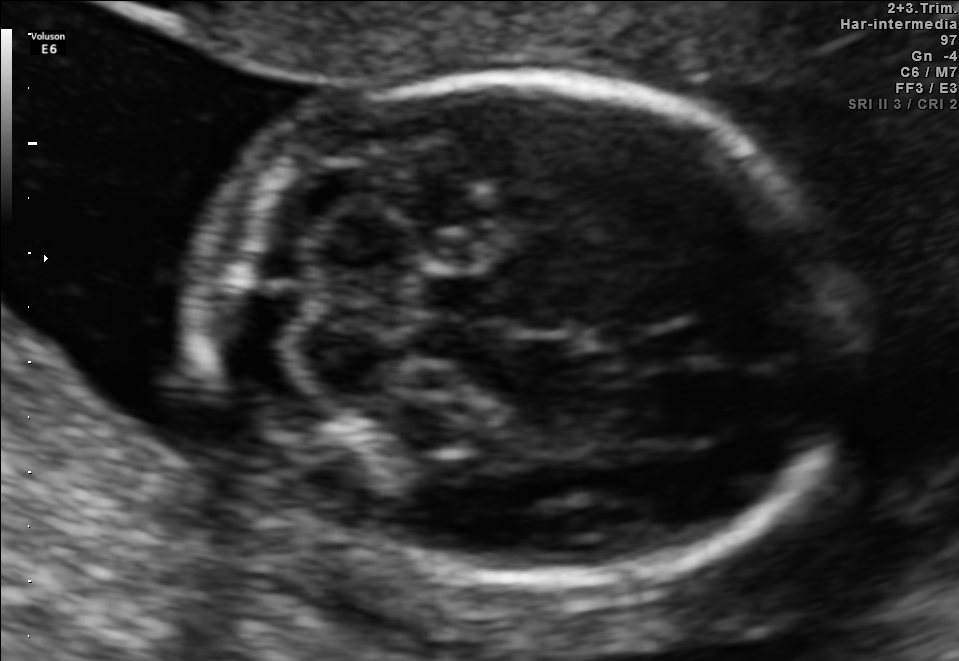
Fetal brain, trans-cerebellum plane. Where is the fetal head?

Head bounding box: [193,78,852,581]